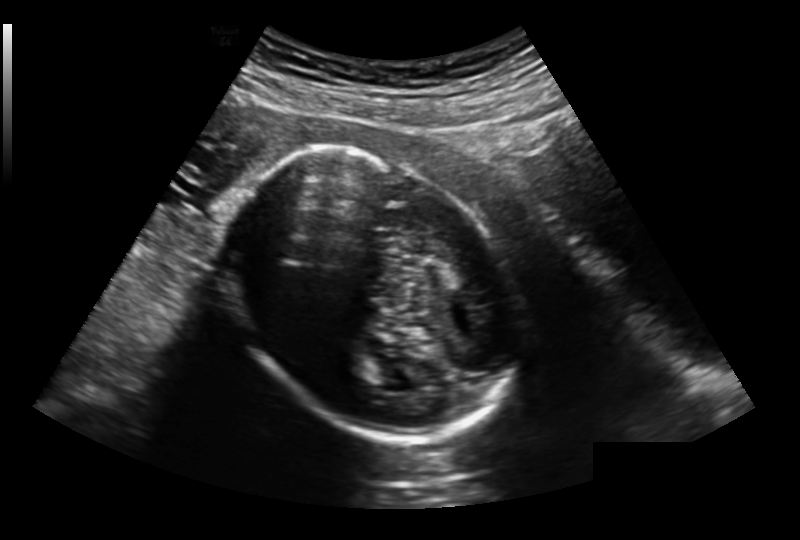
Fetal head ultrasound. Image width: 170.5 mm. Where is the fetal head?

Head bounding box: [234,145,516,444]